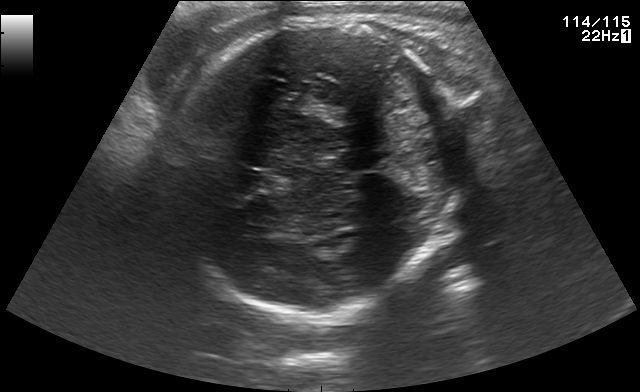
Fetal brain, trans-thalamic plane. Locate the fetal head.

Head: [166,24,466,313]